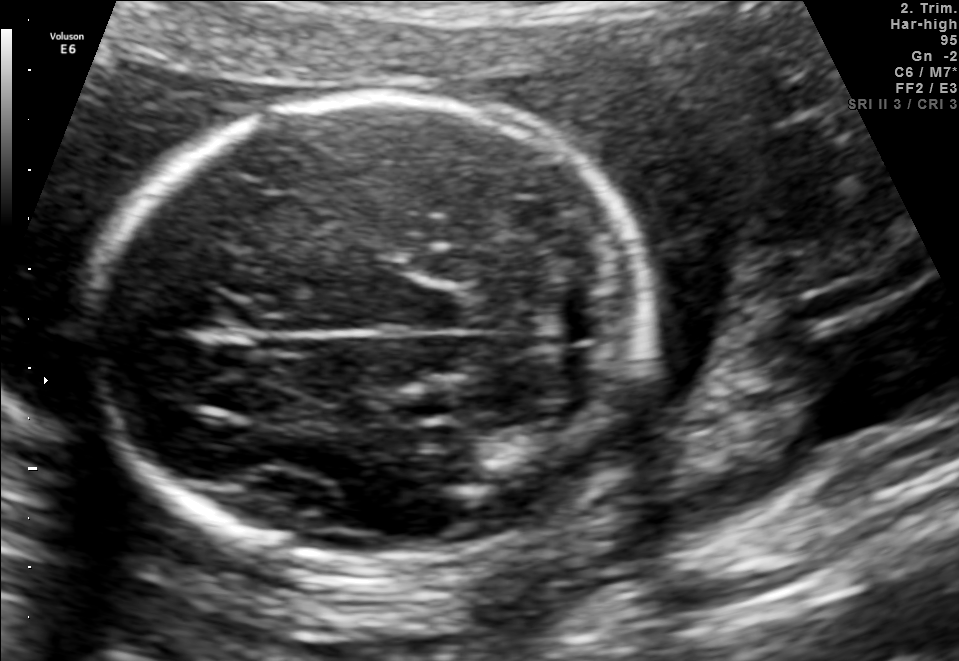
Classify this ultrasound image as one of these — fetal abdomen, fetal brain, fetal femur, fetal thorax, maternal cervix, or other. If it's fetal brain and one of the three standard brain planes (trans-thalamic, trans-cerebellum, trans-ventricular), name which.

Fetal brain (trans-cerebellum plane)